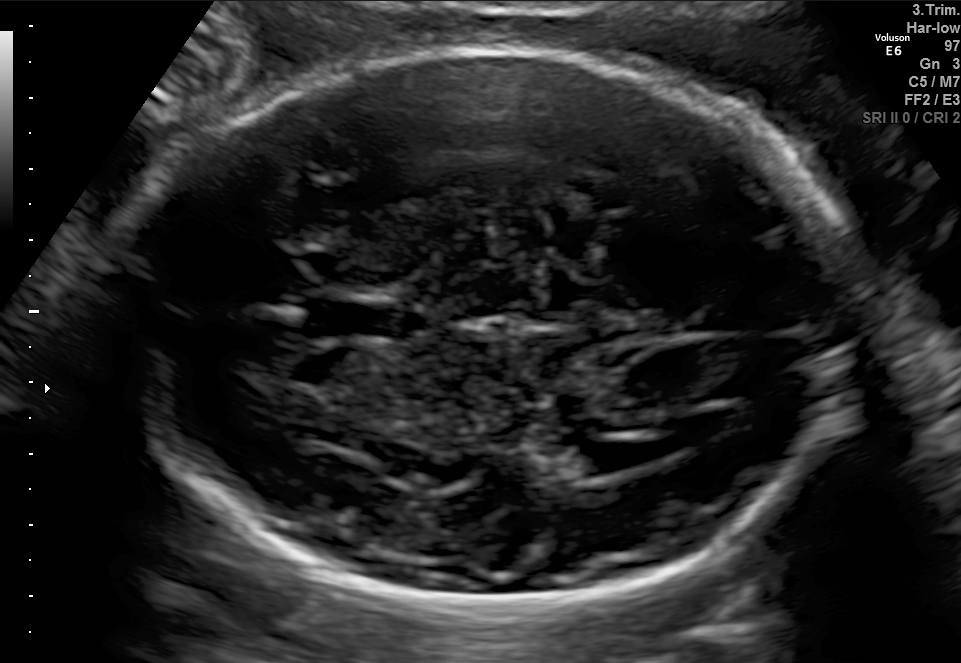
In this fetal brain, trans-ventricular plane, give bounding boxes for the head outline, cavum septum pellucidum (CSP), and lateral ventricle (LV), where visible.

Head: [112,44,875,617]
CSP: [308,297,395,338]
Lateral ventricle: [573,434,660,481]